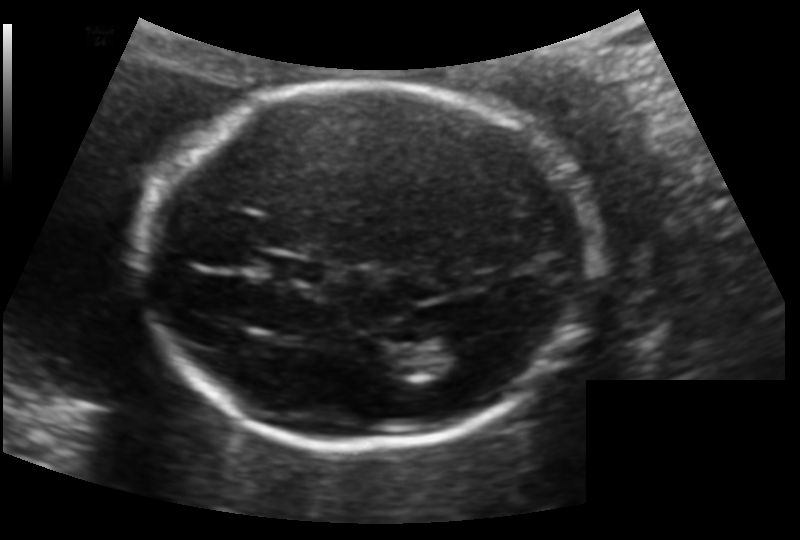
Measure the fetal head circumference shown in this ultrasound image. Image width: 106.4 mm.

Head circumference: 177.9 mm.